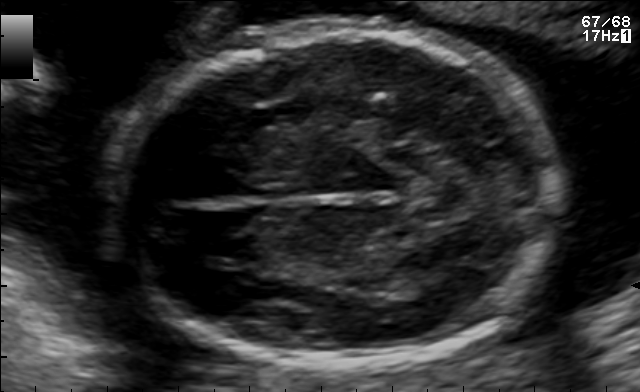
In this fetal brain, trans-thalamic plane, give the bounding box of the fetal head.

[107,32,556,362]